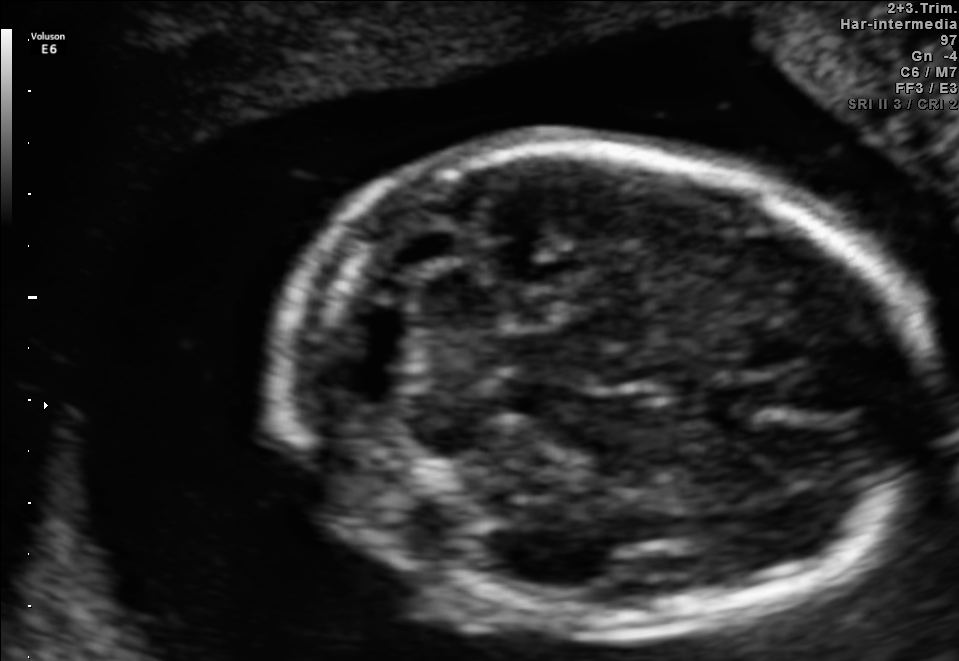
Fetal brain, trans-cerebellum plane. Locate the cavum septum pellucidum.

CSP: [697,375,780,427]